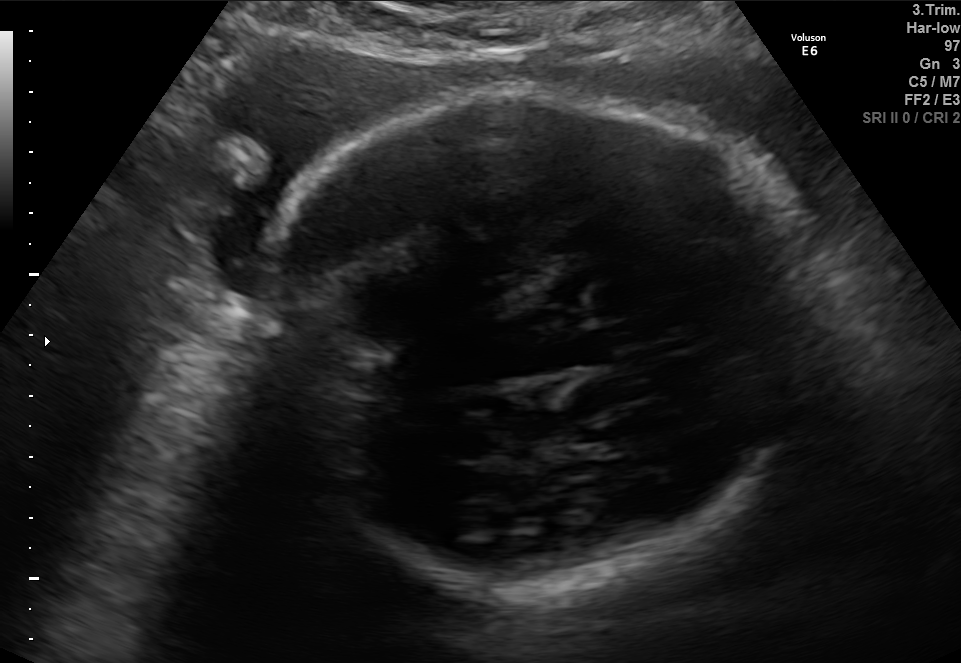
Fetal brain, trans-thalamic plane. Give [x1,y1,x2,y2] bounding boxes for each visible structure among: fetal head, CSP, LV.

Head: [254,91,806,594]